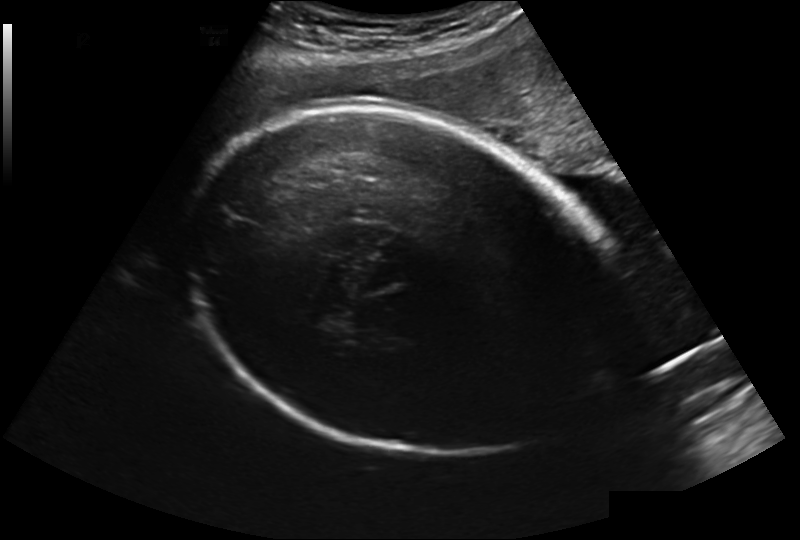
Estimate the fetal head circumference from this 2D ultrasound.

Head circumference: 303.3 mm (image width 192.6 mm).